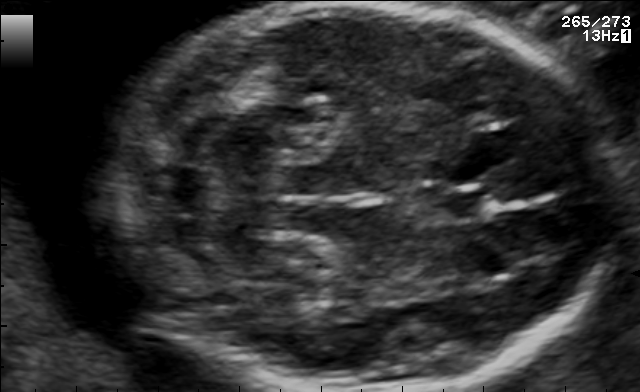
In this fetal brain, trans-cerebellum plane, give bounding boxes for the head outline, cavum septum pellucidum (CSP), and lateral ventricle (LV), where visible.

Head: [105,3,618,390]
CSP: [429,183,491,224]